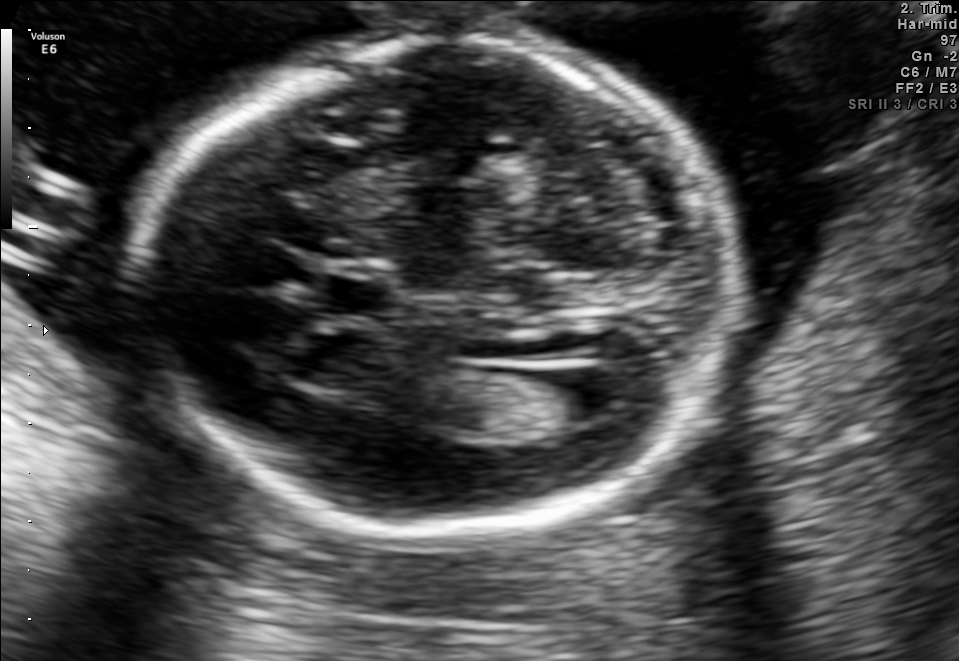
Fetal brain, trans-ventricular plane. Locate the cavum septum pellucidum.

CSP: [324,277,390,315]